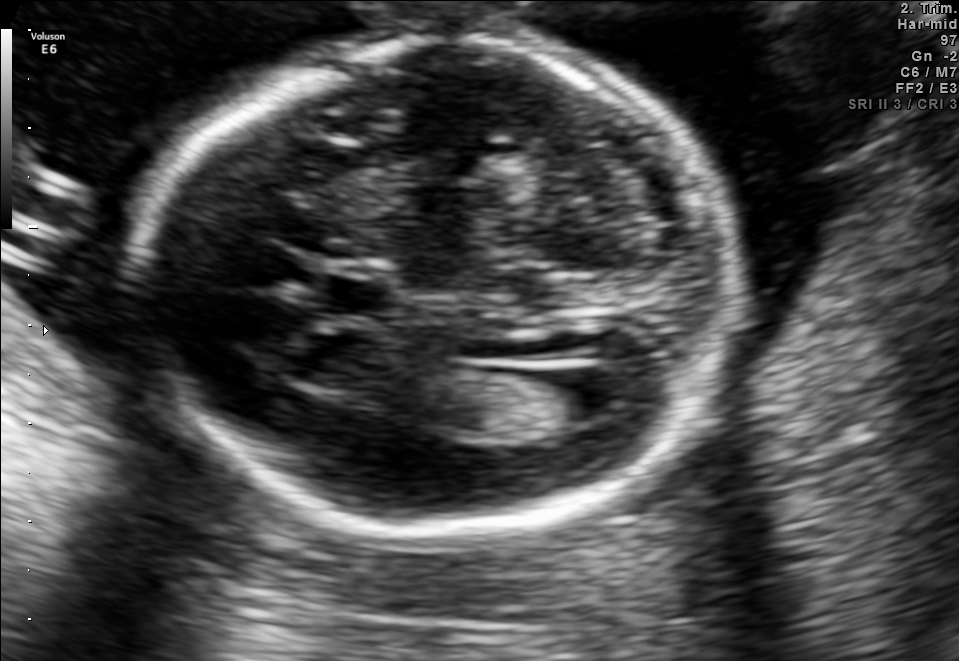
In this fetal brain, trans-ventricular plane, give the bounding box of the fetal head.

[134,32,743,541]